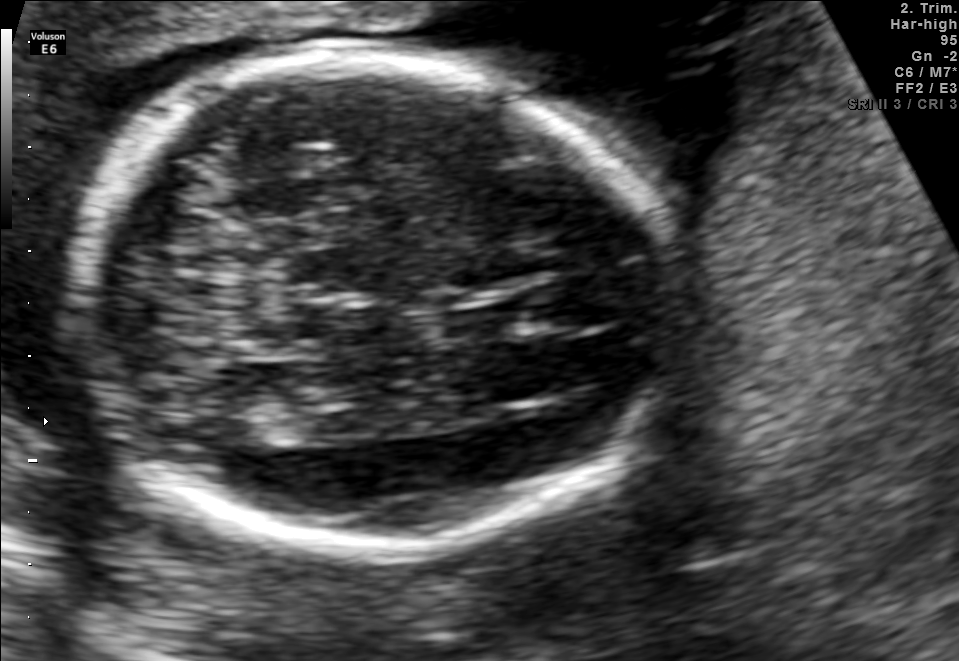
Fetal brain, trans-thalamic plane. Locate the fetal head and, if visible, the cavum septum pellucidum (CSP) and lateral ventricle (LV). Give bounding boxes as [x1,y1,x2,y2].

Head: [71,56,688,555]